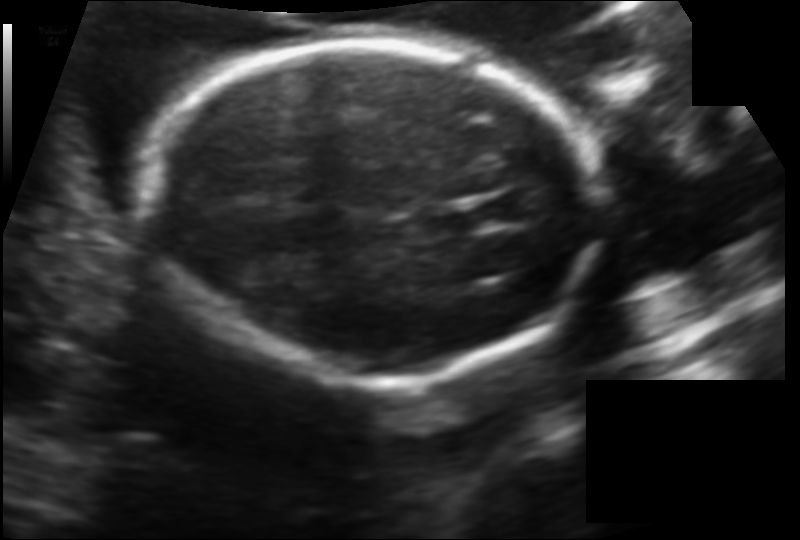
In this fetal head ultrasound, give the bounding box of the fetal head. Image width: 108.5 mm.

[148,41,589,383]